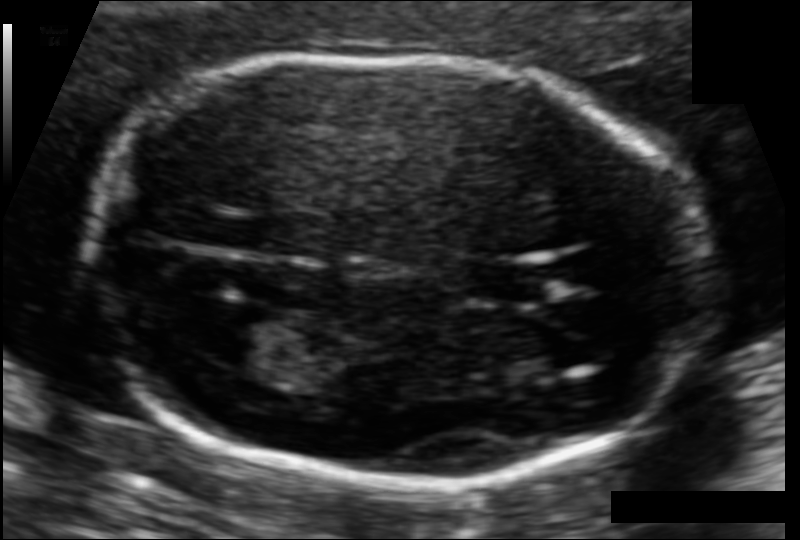
Fetal head ultrasound. Image width: 73.9 mm. Locate the fetal head and, if visible, the cavum septum pellucidum (CSP) and lateral ventricle (LV). Give bounding boxes as [x1,y1,x2,y2].

Head: [84,56,704,489]
CSP: [468,265,542,300]
Lateral ventricle: [195,296,293,376]